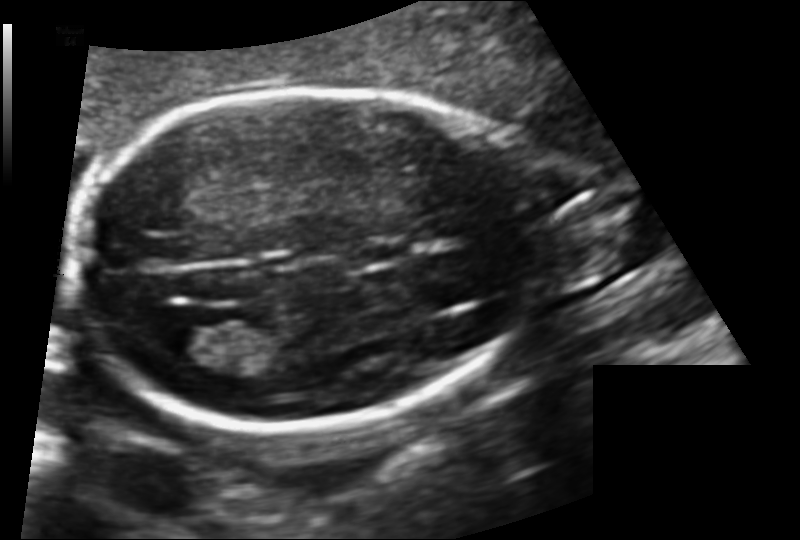
Measure the fetal head circumference shown in this ultrasound image. Image width: 102.4 mm.

Head circumference: 170.6 mm.